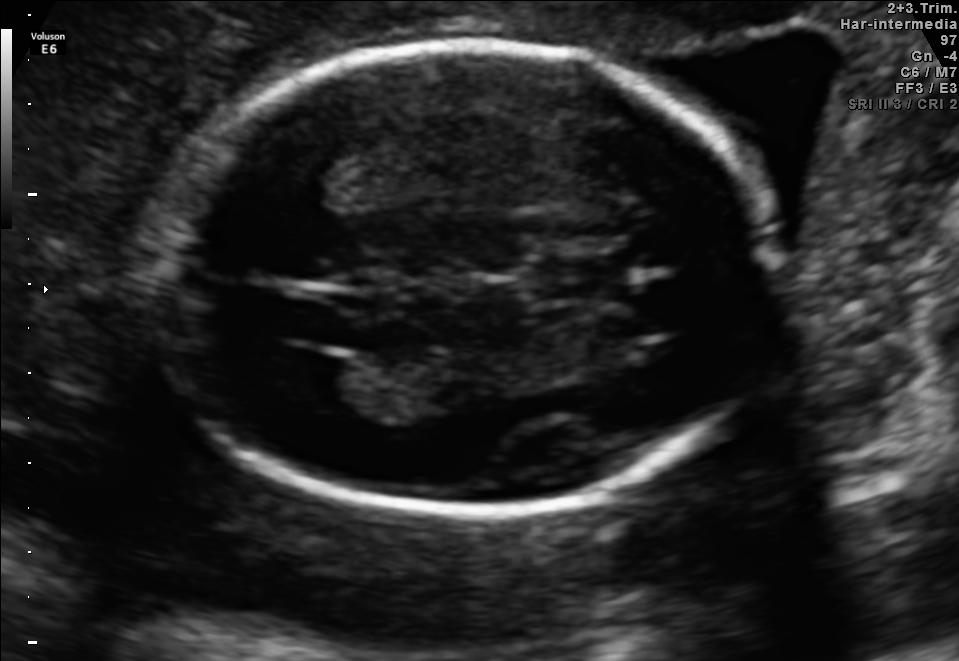
Which standard ultrasound plane is shown: fetal abdomen, fetal brain, fetal femur, fetal thorax, maternal cervix, or other? If it's fetal brain and one of the three standard brain planes (trans-thalamic, trans-cerebellum, trans-ventricular), name which.

Fetal brain (trans-ventricular plane)